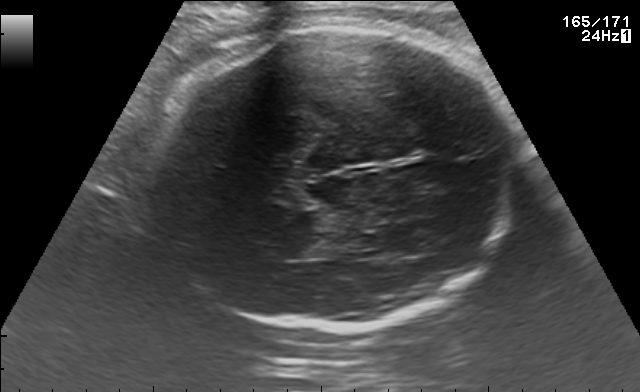
Fetal brain, trans-thalamic plane. Locate the fetal head.

Head: [142,21,515,332]